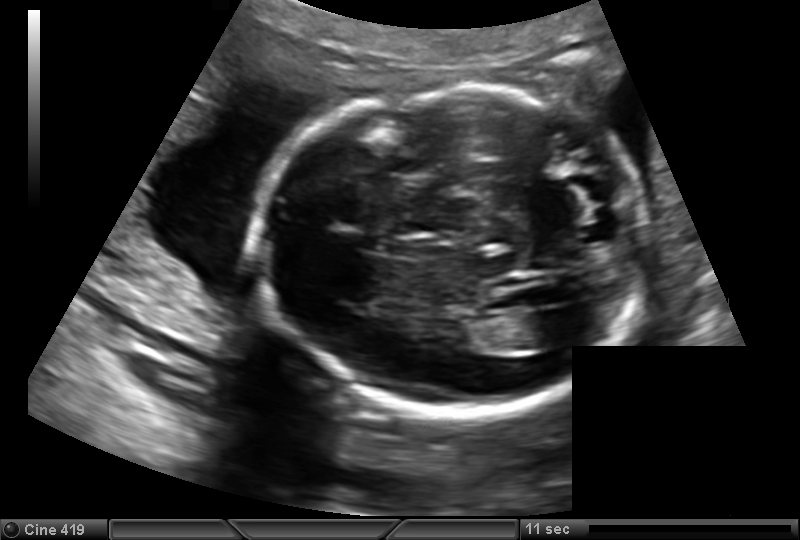
Fetal head ultrasound. Image width: 120.7 mm. Locate the lateral ventricle.

Lateral ventricle: [515,309,573,351]